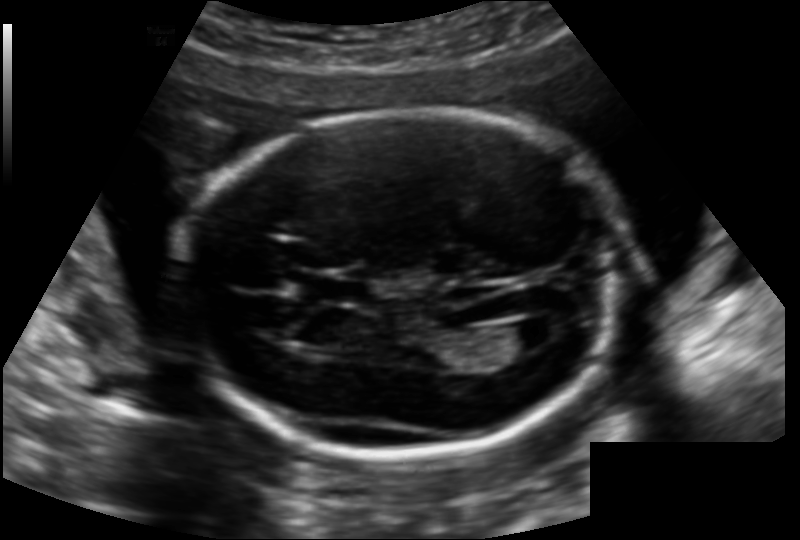
Fetal head ultrasound. Image width: 113.4 mm. Locate the lateral ventricle.

Lateral ventricle: [497,313,556,357]